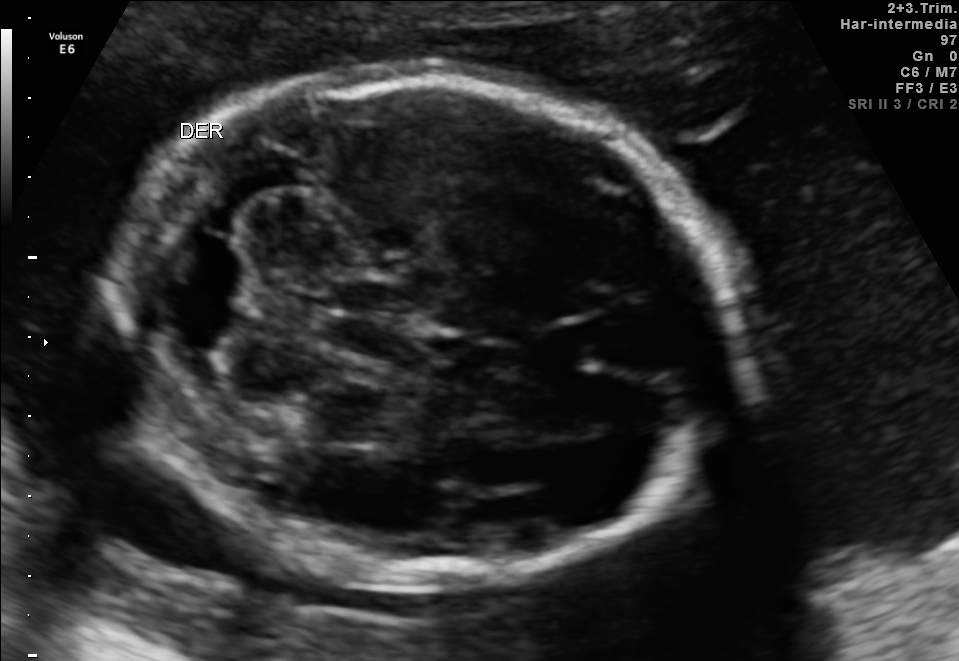
Fetal brain, trans-cerebellum plane. Locate the fetal head and, if visible, the cavum septum pellucidum (CSP) and lateral ventricle (LV). Give bounding boxes as [x1,y1,x2,y2].

Head: [115,73,734,578]